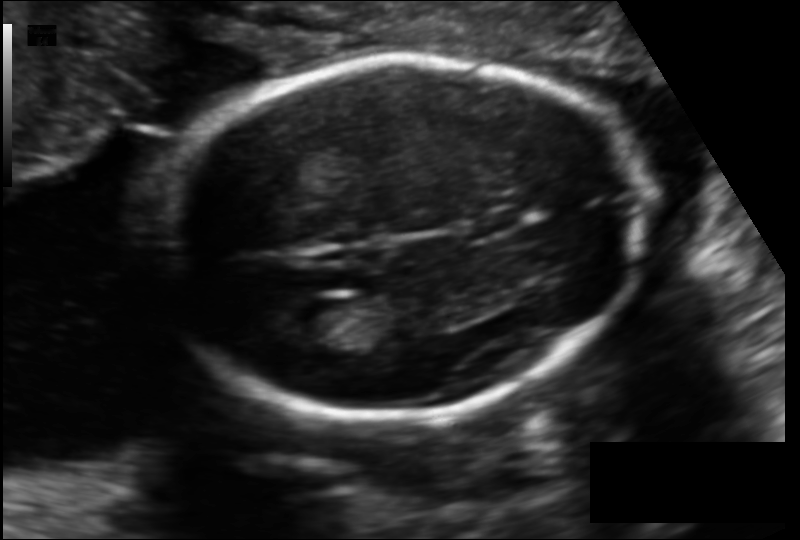
Fetal head ultrasound. Image width: 102.8 mm. Locate the lateral ventricle.

Lateral ventricle: [279,299,344,342]